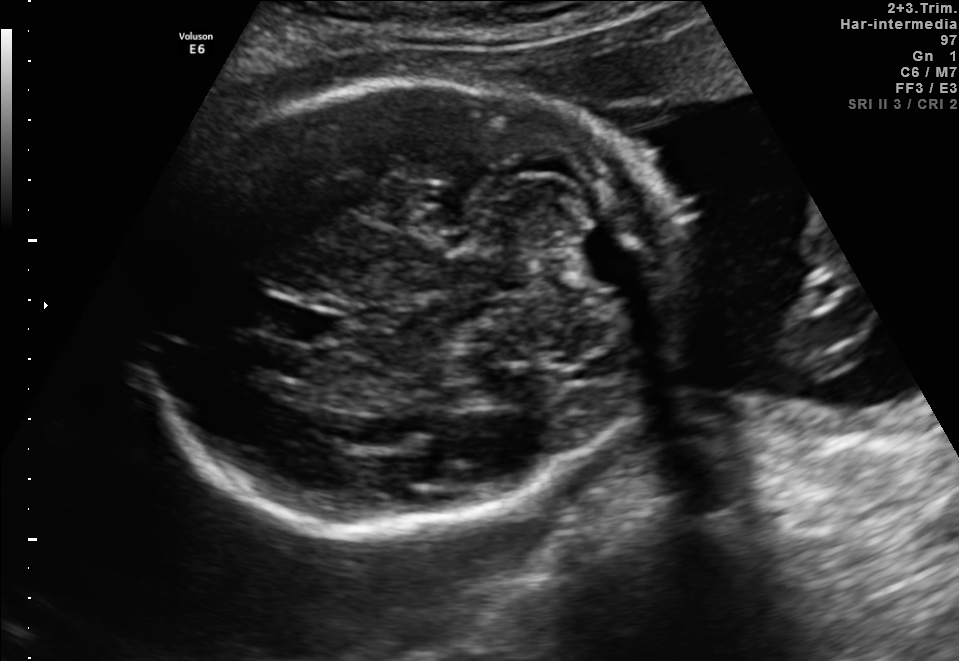
Fetal brain, trans-cerebellum plane. Locate the fetal head.

Head: [139,84,684,529]